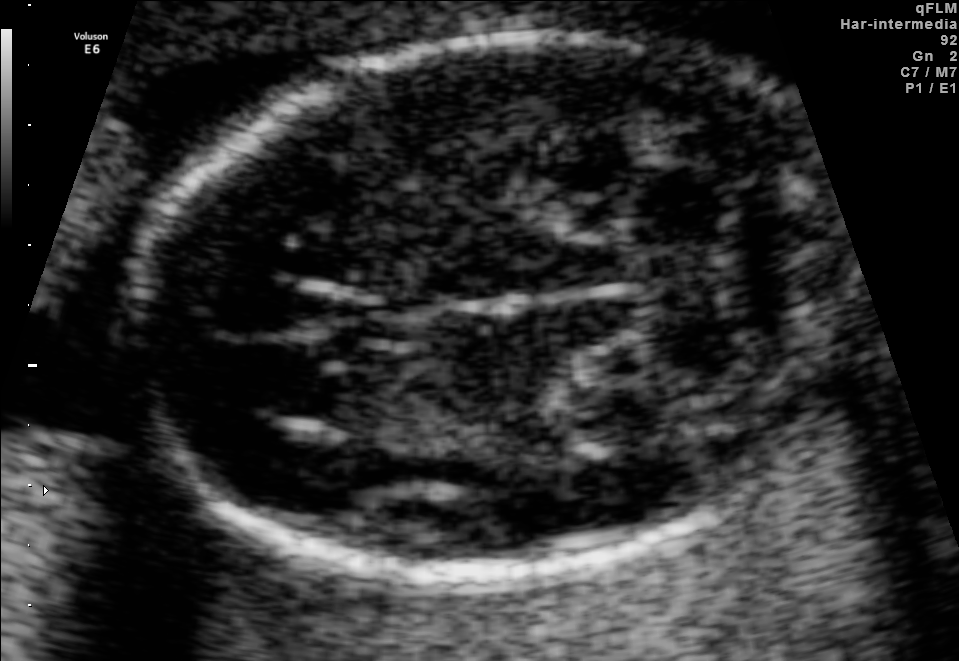
Identify the standard plane in this ultrasound image: fetal abdomen, fetal brain, fetal femur, fetal thorax, maternal cervix, or other. If it's fetal brain and one of the three standard brain planes (trans-thalamic, trans-cerebellum, trans-ventricular), name which.

Fetal brain (trans-cerebellum plane)